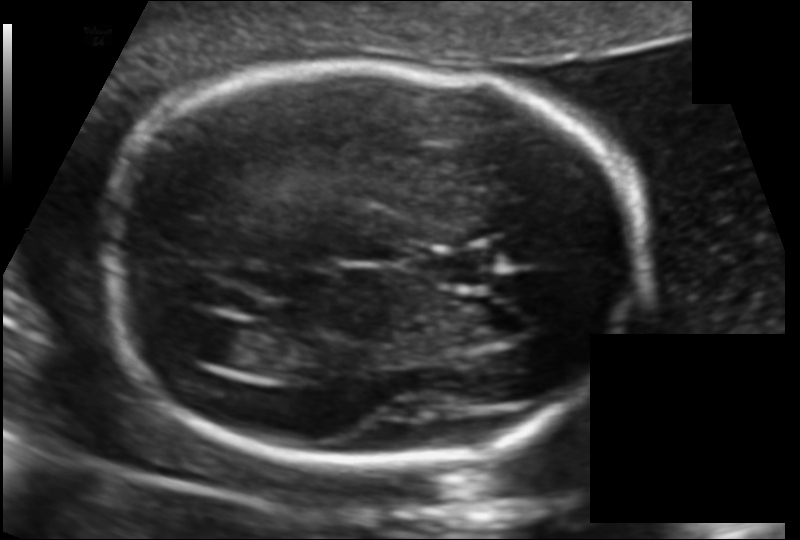
Fetal head ultrasound. Image width: 93.9 mm. Where is the lateral ventricle?

Lateral ventricle bounding box: [178,310,263,375]